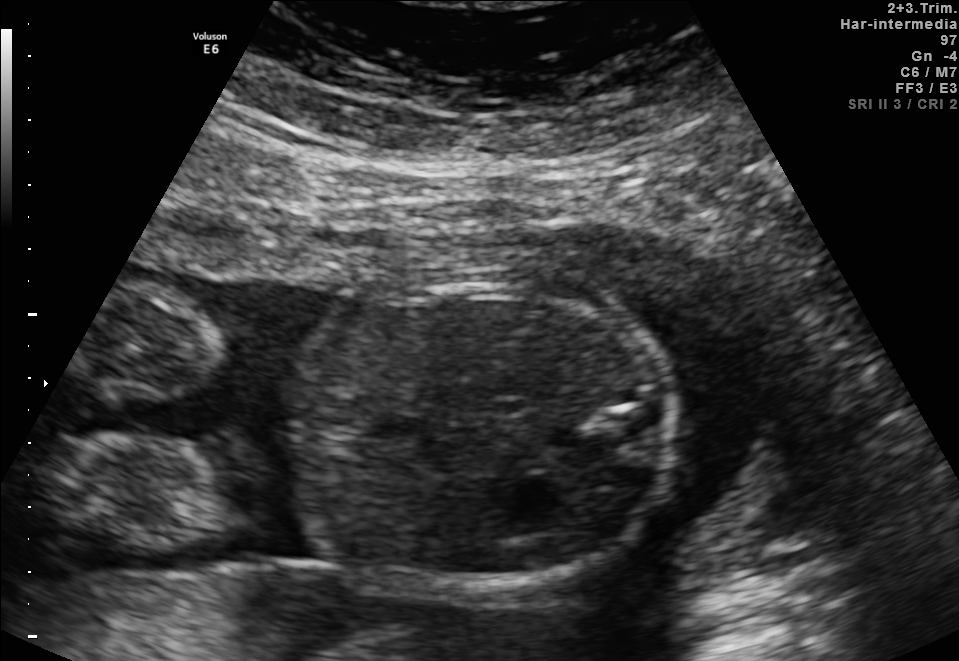
Classify this ultrasound image as one of these — fetal abdomen, fetal brain, fetal femur, fetal thorax, maternal cervix, or other. If it's fetal brain and one of the three standard brain planes (trans-thalamic, trans-cerebellum, trans-ventricular), name which.

Fetal abdomen